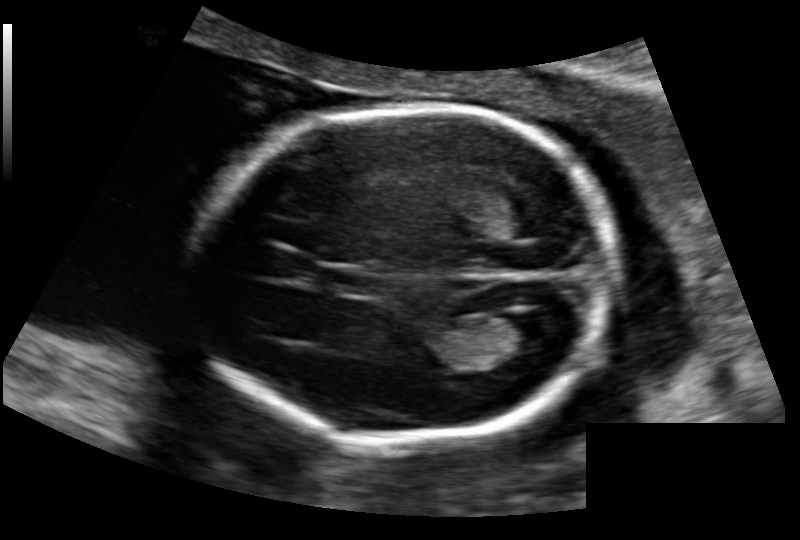
Fetal head ultrasound. Image width: 108.9 mm. Locate the fetal head.

Head: [189,108,615,440]